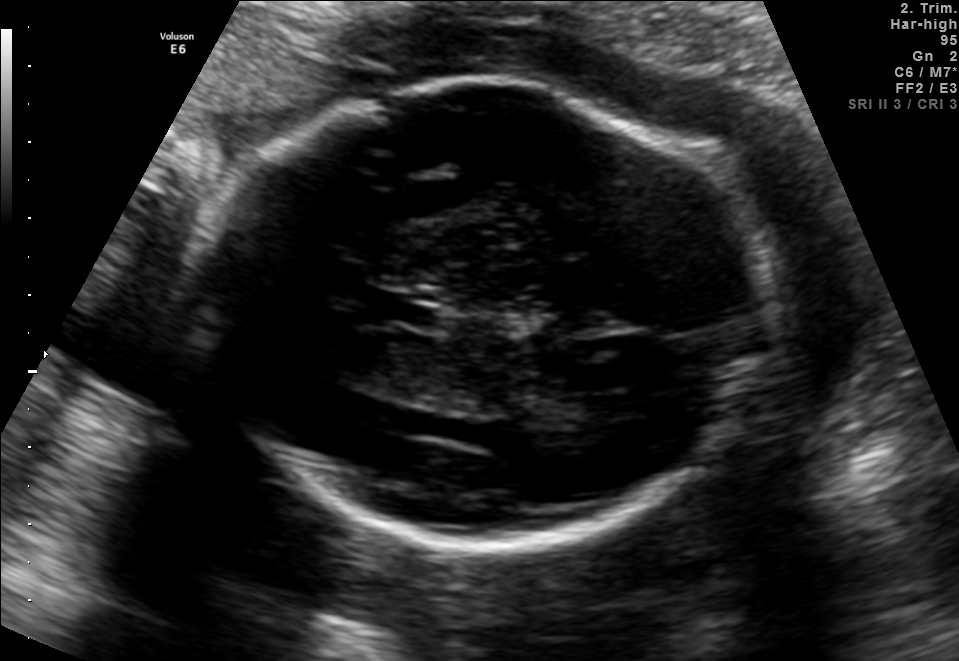
In this fetal brain, trans-thalamic plane, give bounding boxes for the head outline, cavum septum pellucidum (CSP), and lateral ventricle (LV), where visible.

Head: [185,85,776,556]
CSP: [370,289,441,328]
Lateral ventricle: [559,392,612,429]